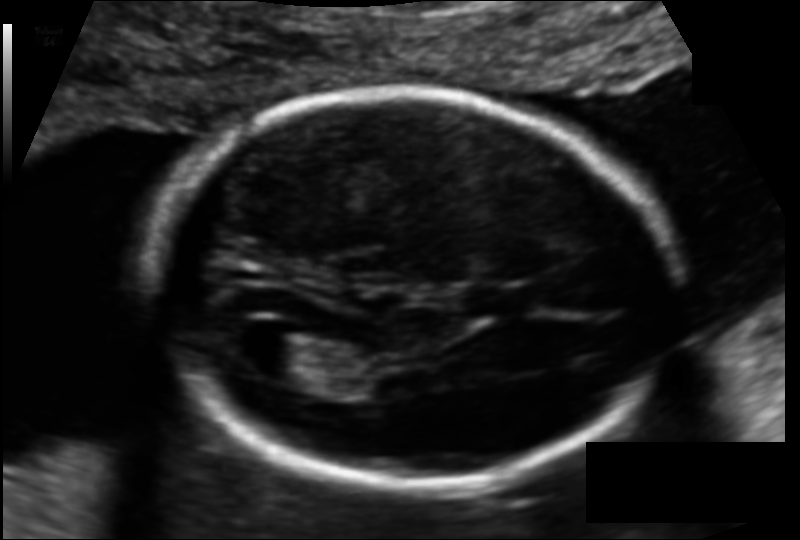
Fetal head ultrasound. Image width: 91.1 mm. Locate the cavum septum pellucidum.

CSP: [466,282,532,319]